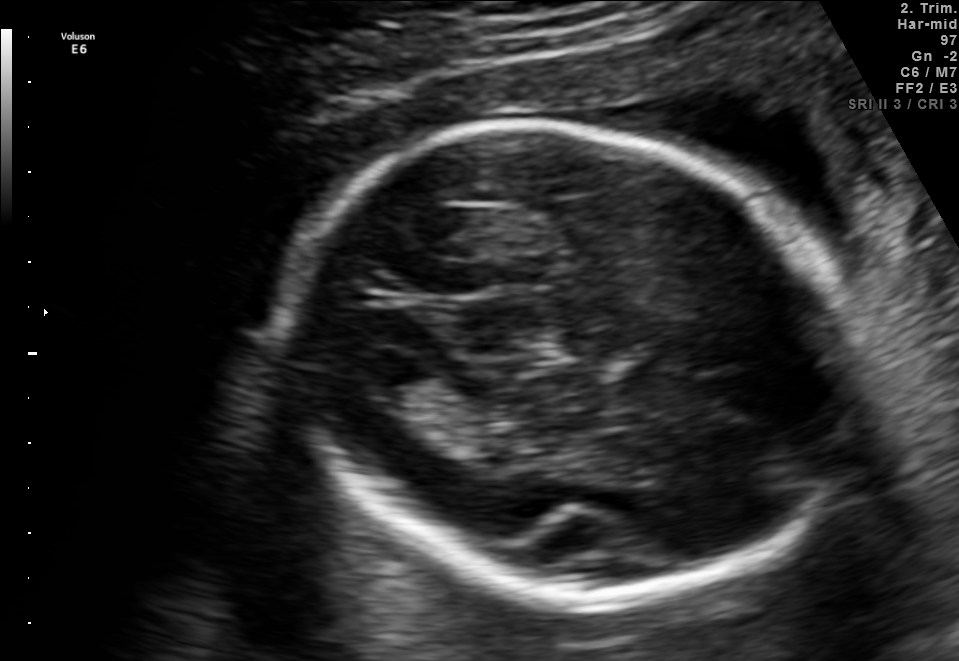
In this fetal brain, trans-thalamic plane, give bounding boxes for the head outline, cavum septum pellucidum (CSP), and lateral ventricle (LV), where visible.

Head: [288,123,861,604]
Lateral ventricle: [345,324,437,414]